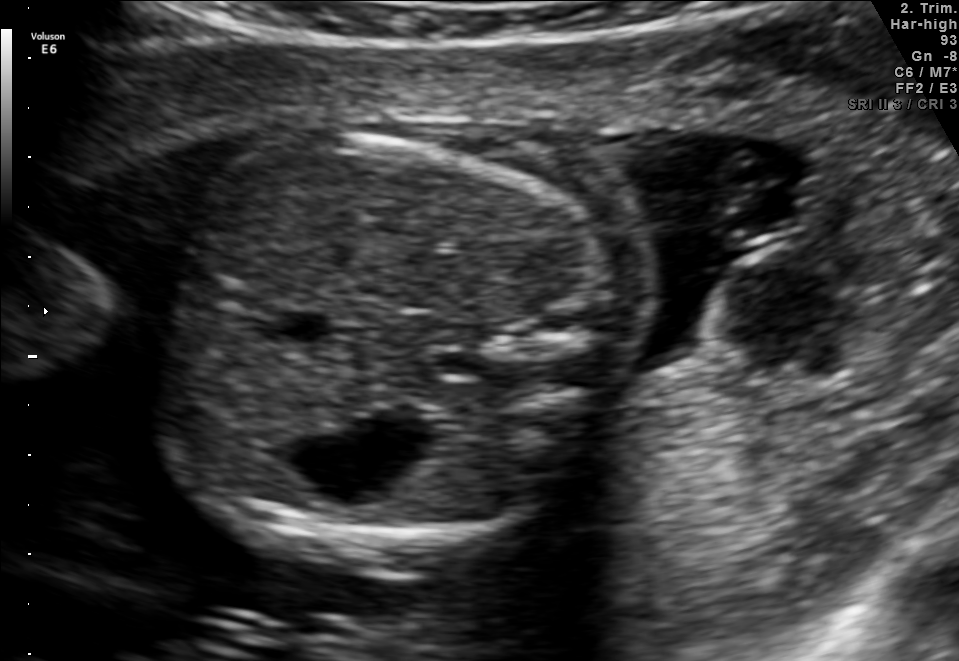
Classify this ultrasound image as one of these — fetal abdomen, fetal brain, fetal femur, fetal thorax, maternal cervix, or other. If it's fetal brain and one of the three standard brain planes (trans-thalamic, trans-cerebellum, trans-ventricular), name which.

Fetal abdomen